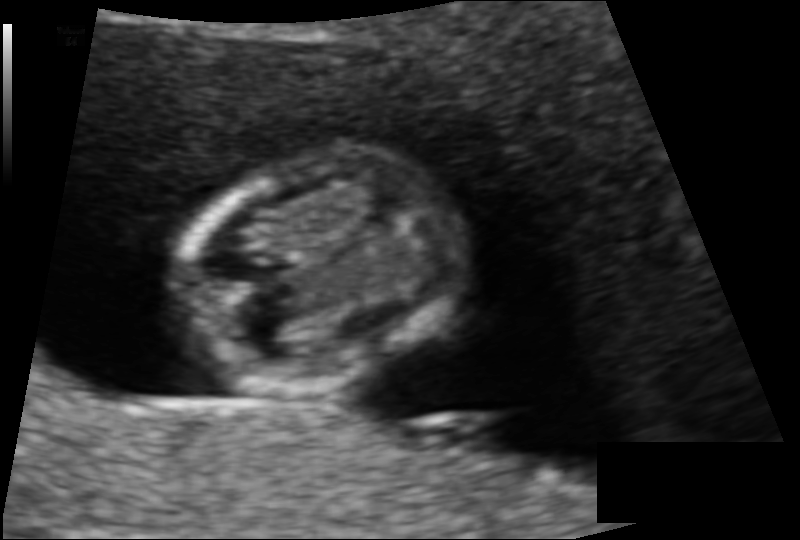
In this fetal head ultrasound, give the bounding box of the fetal head. Image width: 68.5 mm.

[172,151,468,399]